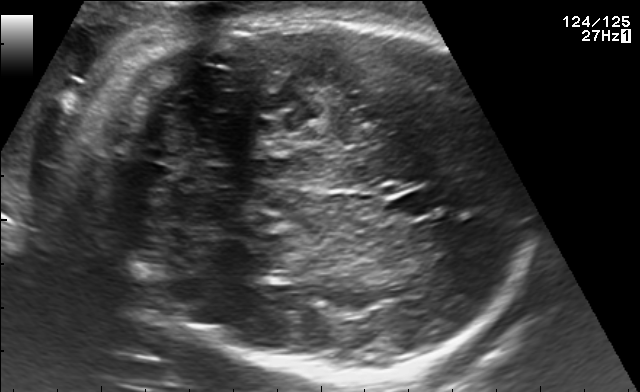
Fetal brain, trans-cerebellum plane. Locate the fetal head.

Head: [113,16,519,387]